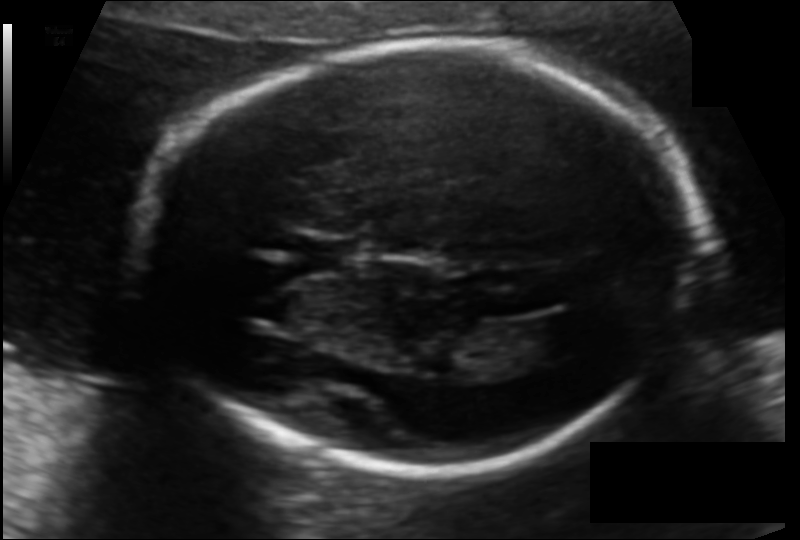
From this fetal ultrasound, estimate the head circumference (image width 97.4 mm).

Head circumference: 193.1 mm.